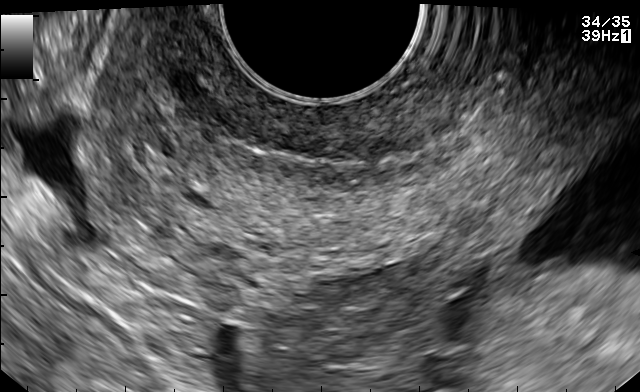
This is a 2D ultrasound frame. Does it show fetal abdomen, fetal brain, fetal femur, fetal thorax, maternal cervix, or other? If it's fetal brain and one of the three standard brain planes (trans-thalamic, trans-cerebellum, trans-ventricular), name which.

Maternal cervix